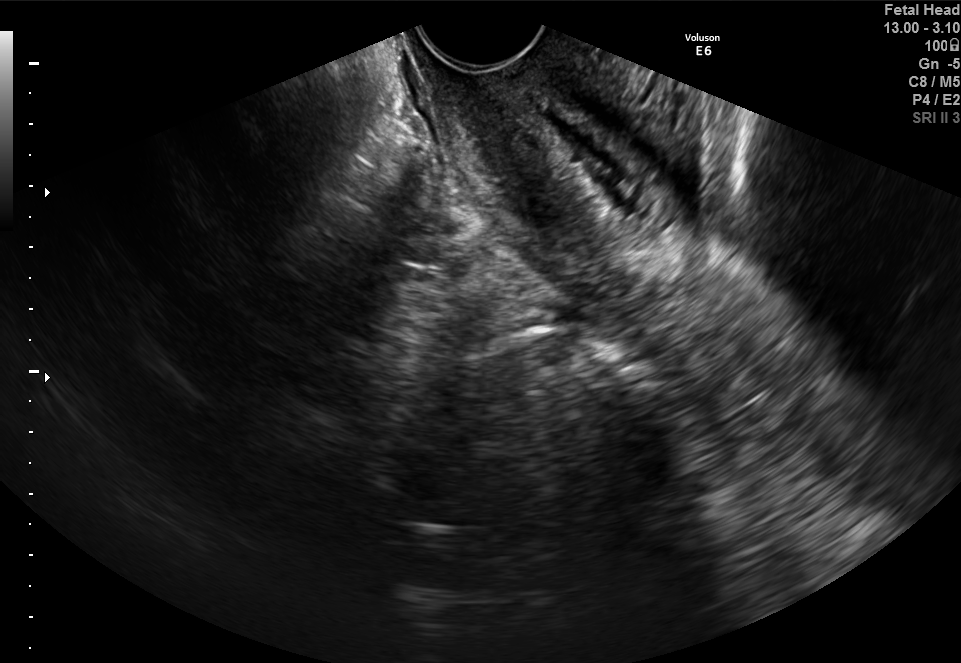
Identify the standard plane in this ultrasound image: fetal abdomen, fetal brain, fetal femur, fetal thorax, maternal cervix, or other. If it's fetal brain and one of the three standard brain planes (trans-thalamic, trans-cerebellum, trans-ventricular), name which.

Maternal cervix